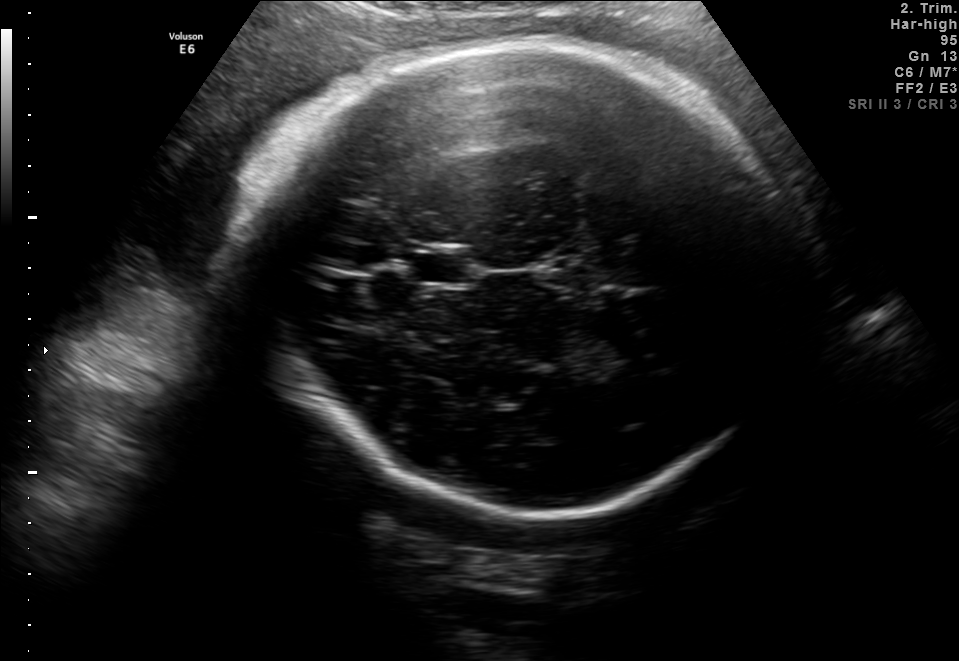
In this fetal brain, trans-thalamic plane, give bounding boxes for the head outline, cavum septum pellucidum (CSP), and lateral ventricle (LV), where visible.

Head: [229,48,800,509]
CSP: [414,250,471,283]